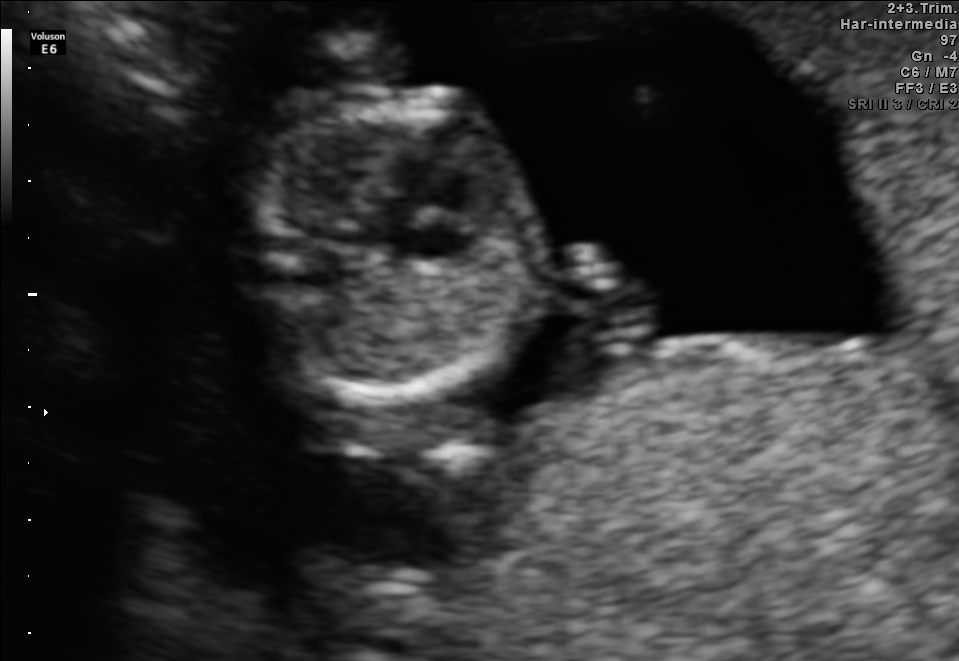
Identify the standard plane in this ultrasound image: fetal abdomen, fetal brain, fetal femur, fetal thorax, maternal cervix, or other. If it's fetal brain and one of the three standard brain planes (trans-thalamic, trans-cerebellum, trans-ventricular), name which.

Fetal thorax